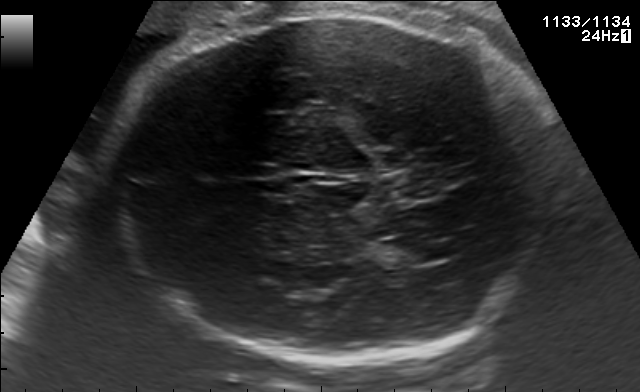
Fetal brain, trans-ventricular plane. Locate the fetal head and, if visible, the cavum septum pellucidum (CSP) and lateral ventricle (LV). Give bounding boxes as [x1,y1,x2,y2].

Head: [108,11,565,365]